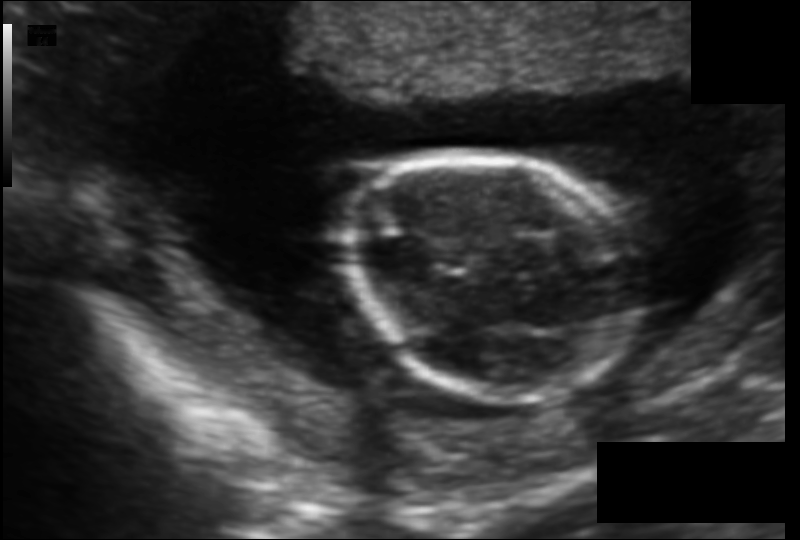
Fetal head ultrasound. Image width: 92.1 mm. Where is the fetal head?

Head bounding box: [347,149,643,403]